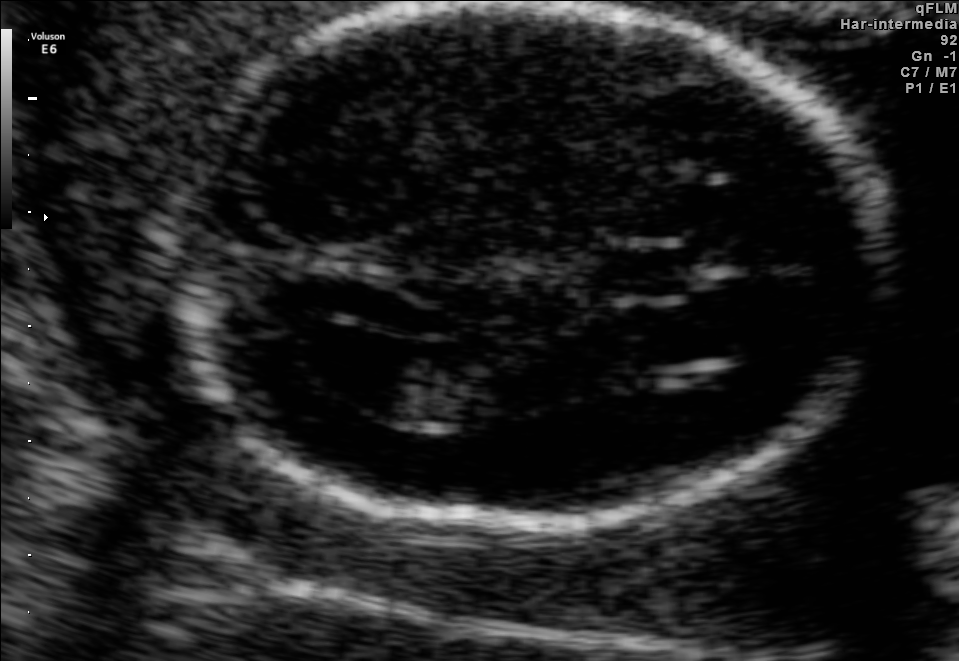
In this fetal brain, trans-ventricular plane, give the bounding box of the lateral ventricle.

[276,307,443,421]